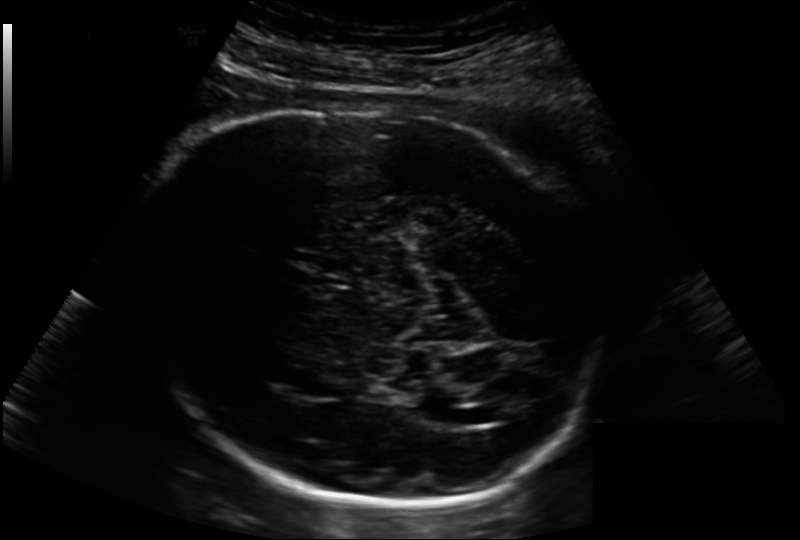
In this fetal head ultrasound, give the bounding box of the fetal head. Image width: 161.6 mm.

[123,105,601,502]